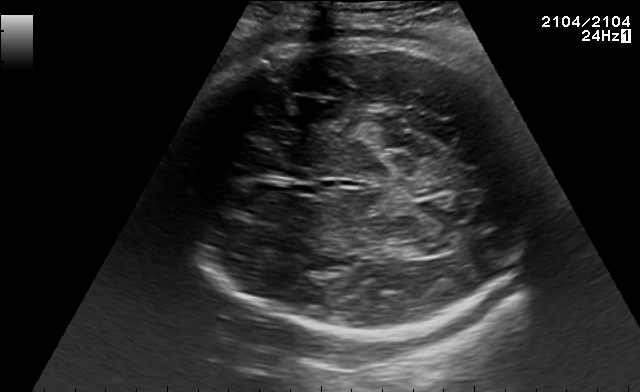
In this fetal brain, trans-thalamic plane, give the bounding box of the cavum septum pellucidum.

[293,185,317,194]